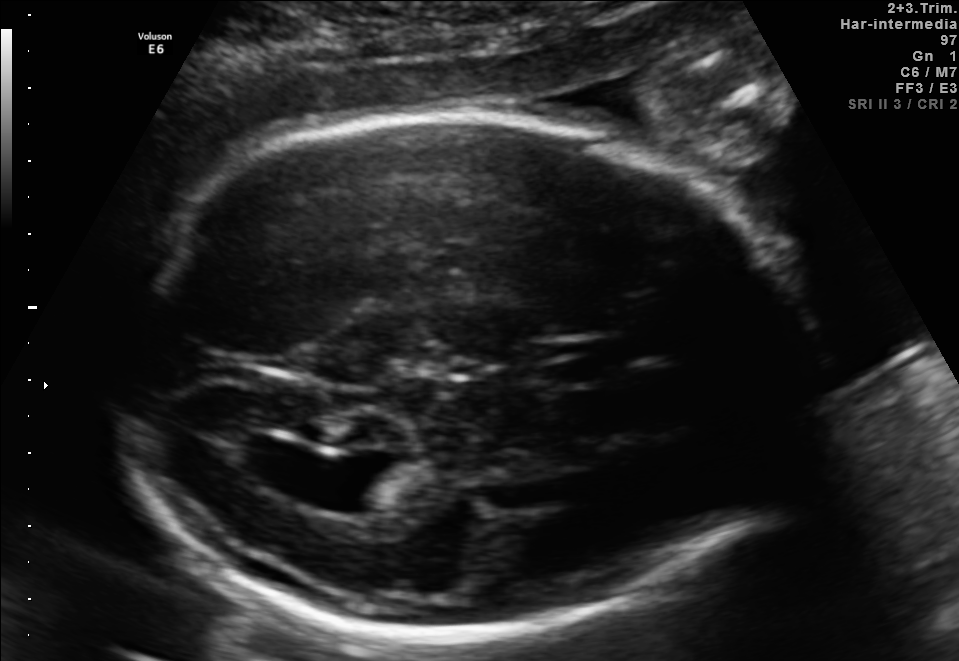
Fetal brain, trans-ventricular plane. Where is the fetal head?

Head bounding box: [85,107,826,646]